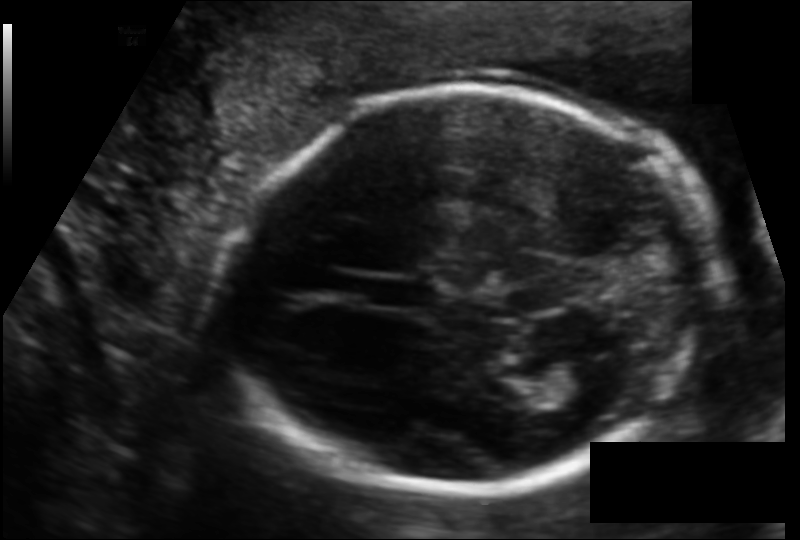
Fetal head ultrasound. Image width: 95.3 mm. Where is the lateral ventricle?

Lateral ventricle bounding box: [527,347,624,417]